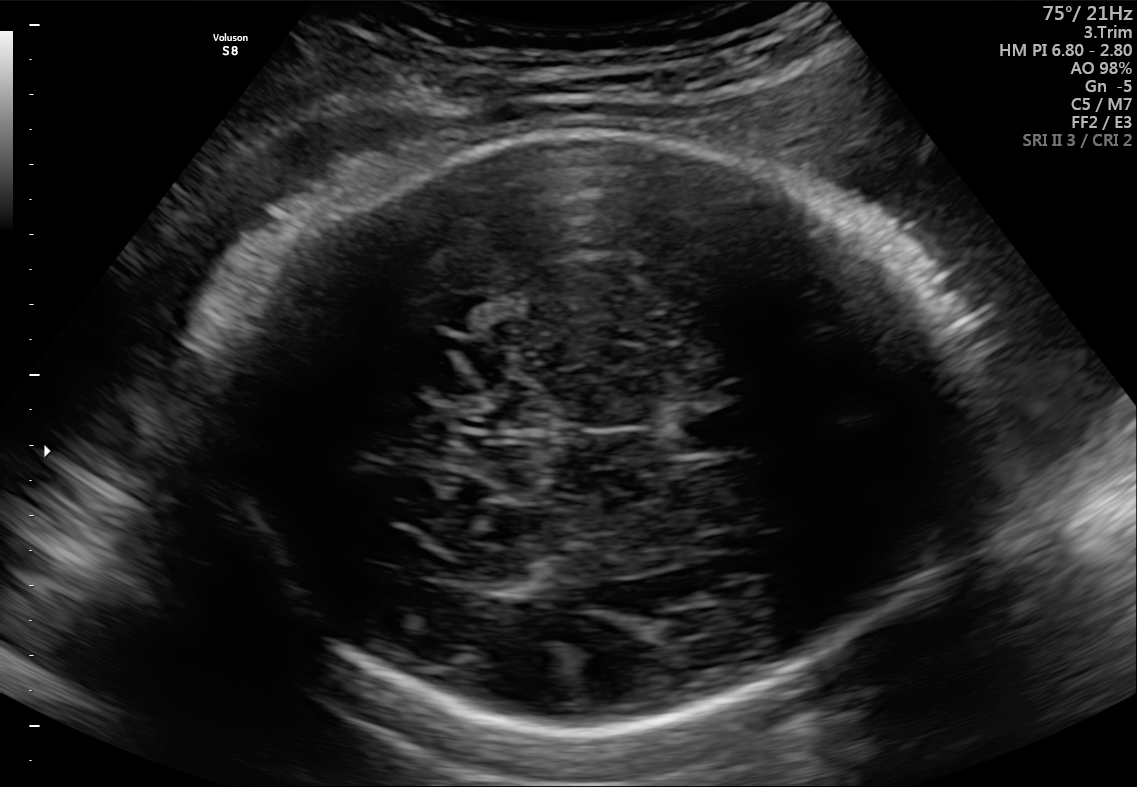
Fetal brain, trans-thalamic plane. Locate the fetal head and, if visible, the cavum septum pellucidum (CSP) and lateral ventricle (LV). Give bounding boxes as [x1,y1,x2,y2].

Head: [211,130,950,731]
CSP: [671,404,752,454]